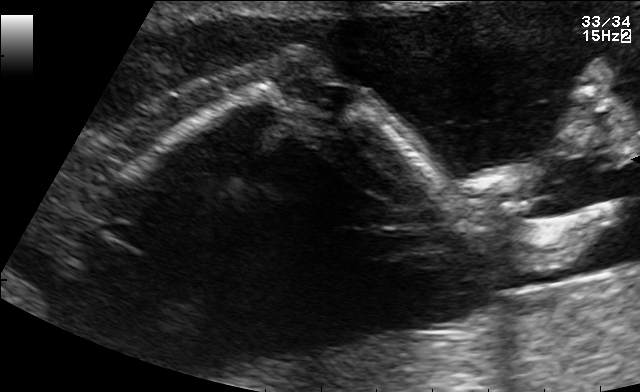
Which standard ultrasound plane is shown: fetal abdomen, fetal brain, fetal femur, fetal thorax, maternal cervix, or other? If it's fetal brain and one of the three standard brain planes (trans-thalamic, trans-cerebellum, trans-ventricular), name which.

Fetal femur